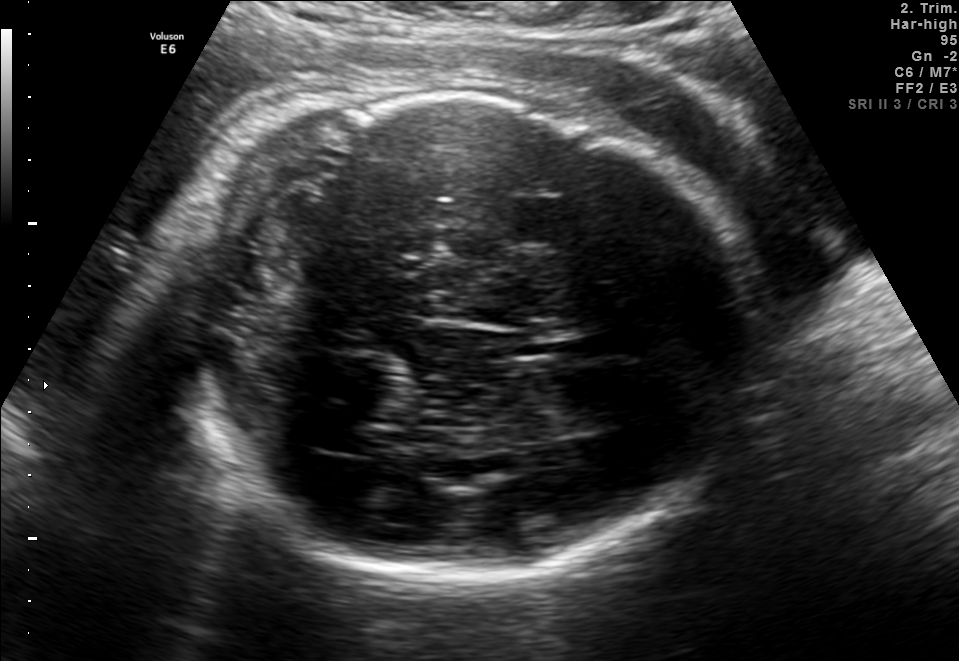
In this fetal brain, trans-thalamic plane, give bounding boxes for the head outline, cavum septum pellucidum (CSP), and lateral ventricle (LV), where visible.

Head: [147,93,768,576]